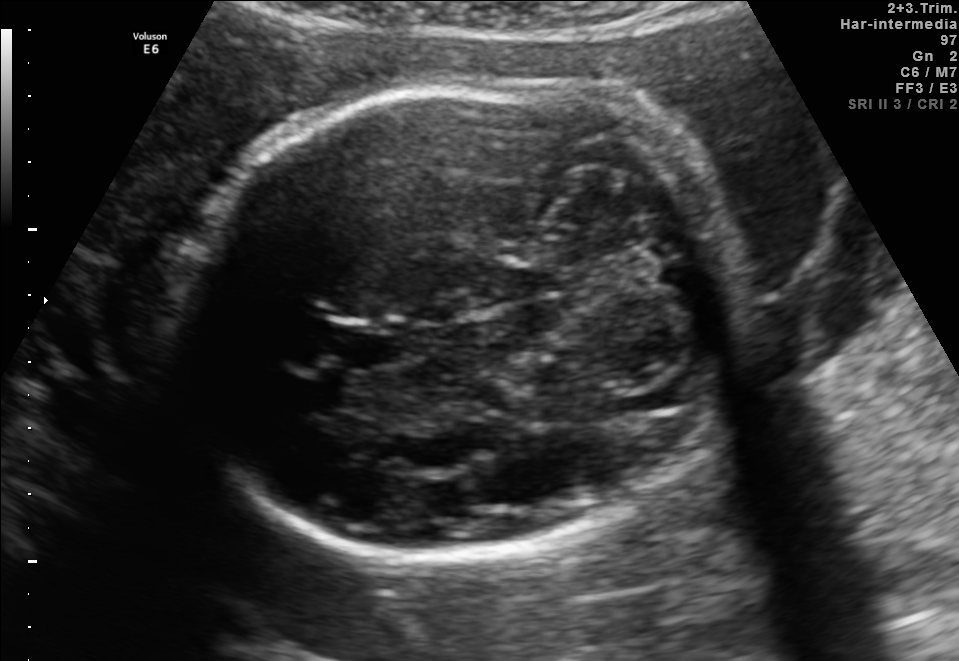
In this fetal brain, trans-cerebellum plane, give bounding boxes for the head outline, cavum septum pellucidum (CSP), and lateral ventricle (LV), where visible.

Head: [174,77,739,558]
CSP: [317,318,397,371]